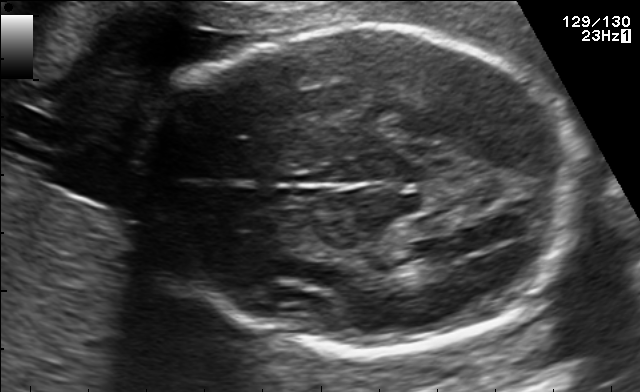
Fetal brain, trans-ventricular plane. Give [x1,y1,x2,y2] bounding boxes for each visible structure among: fetal head, CSP, LV.

Head: [138,21,590,357]